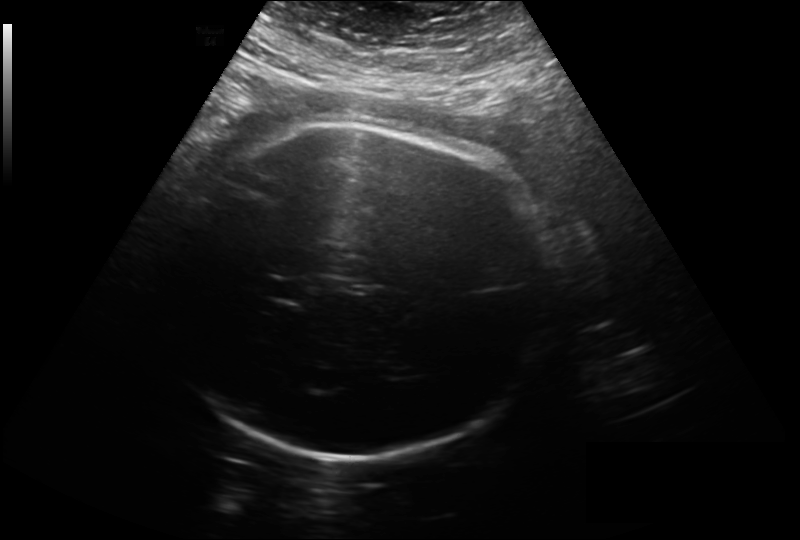
In this fetal head ultrasound, give the bounding box of the fetal head. Image width: 208.8 mm.

[167,123,546,460]